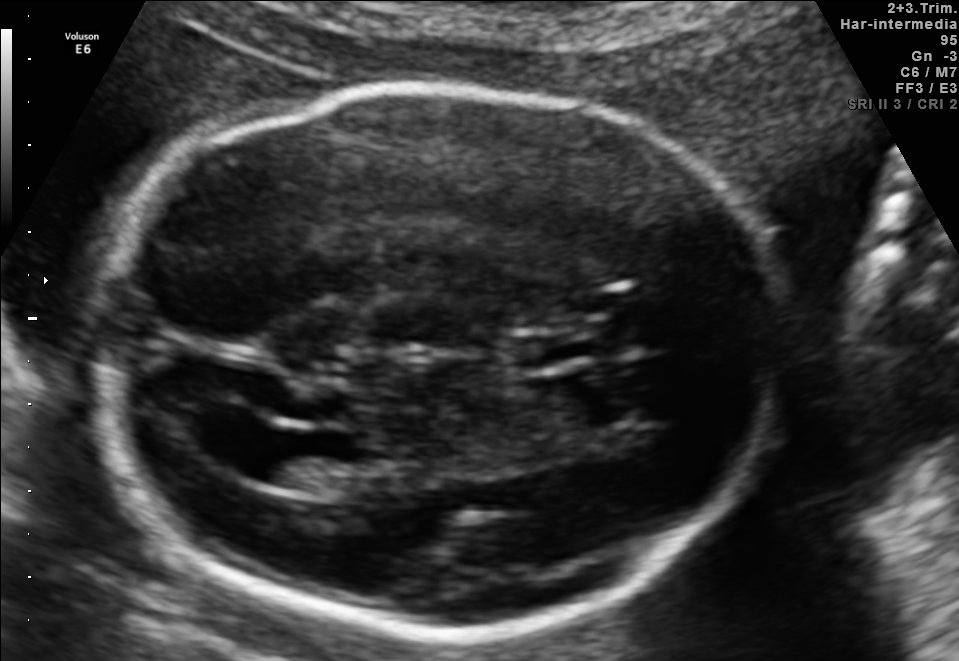
In this fetal brain, trans-ventricular plane, give the bounding box of the fetal head.

[78,77,803,644]